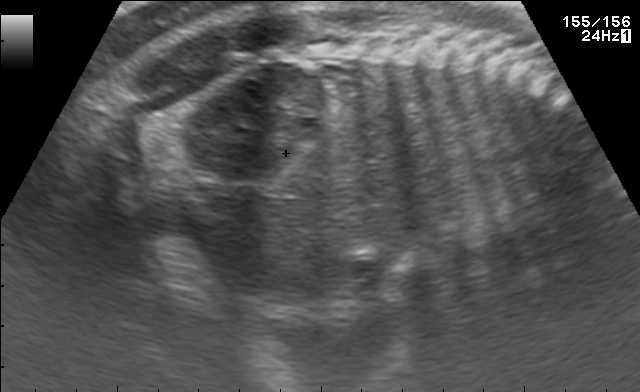
Classify this ultrasound image as one of these — fetal abdomen, fetal brain, fetal femur, fetal thorax, maternal cervix, or other. If it's fetal brain and one of the three standard brain planes (trans-thalamic, trans-cerebellum, trans-ventricular), name which.

Other